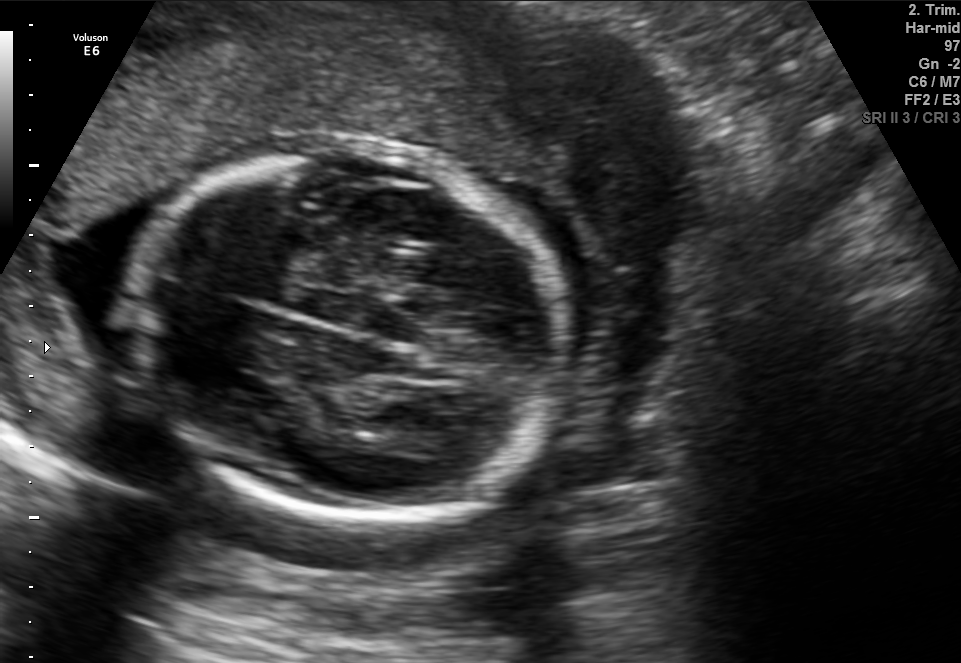
Identify the standard plane in this ultrasound image: fetal abdomen, fetal brain, fetal femur, fetal thorax, maternal cervix, or other. If it's fetal brain and one of the three standard brain planes (trans-thalamic, trans-cerebellum, trans-ventricular), name which.

Fetal brain (trans-thalamic plane)